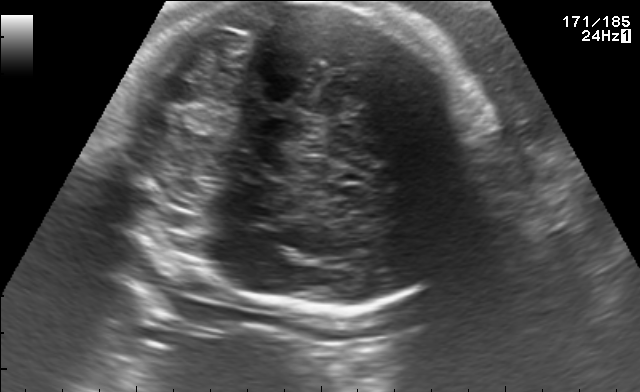
In this fetal brain, trans-cerebellum plane, give bounding boxes for the head outline, cavum septum pellucidum (CSP), and lateral ventricle (LV), where visible.

Head: [115,2,500,312]